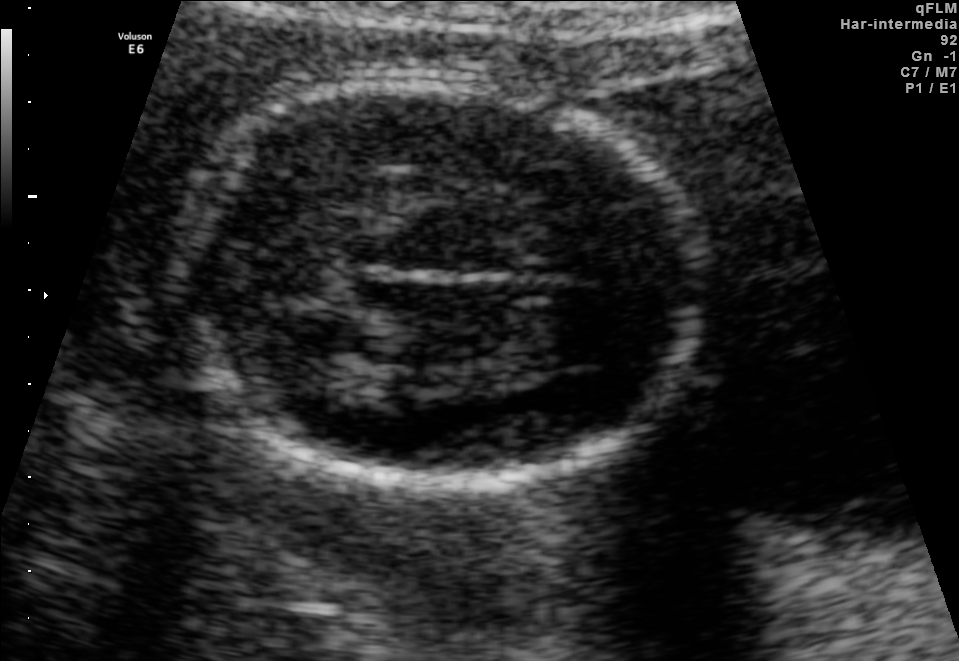
In this fetal brain, trans-thalamic plane, give the bounding box of the fetal head.

[171,78,702,483]